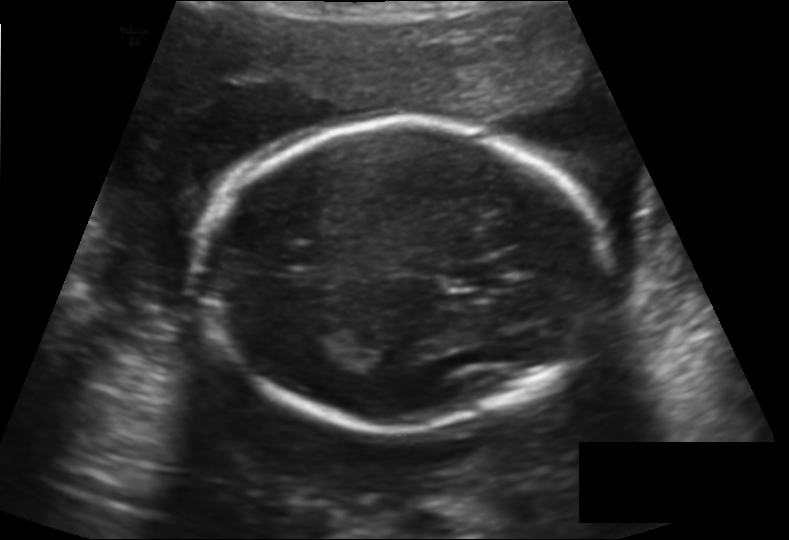
In this fetal head ultrasound, give the bounding box of the cavum septum pellucidum. Image width: 124.3 mm.

[443,255,508,292]